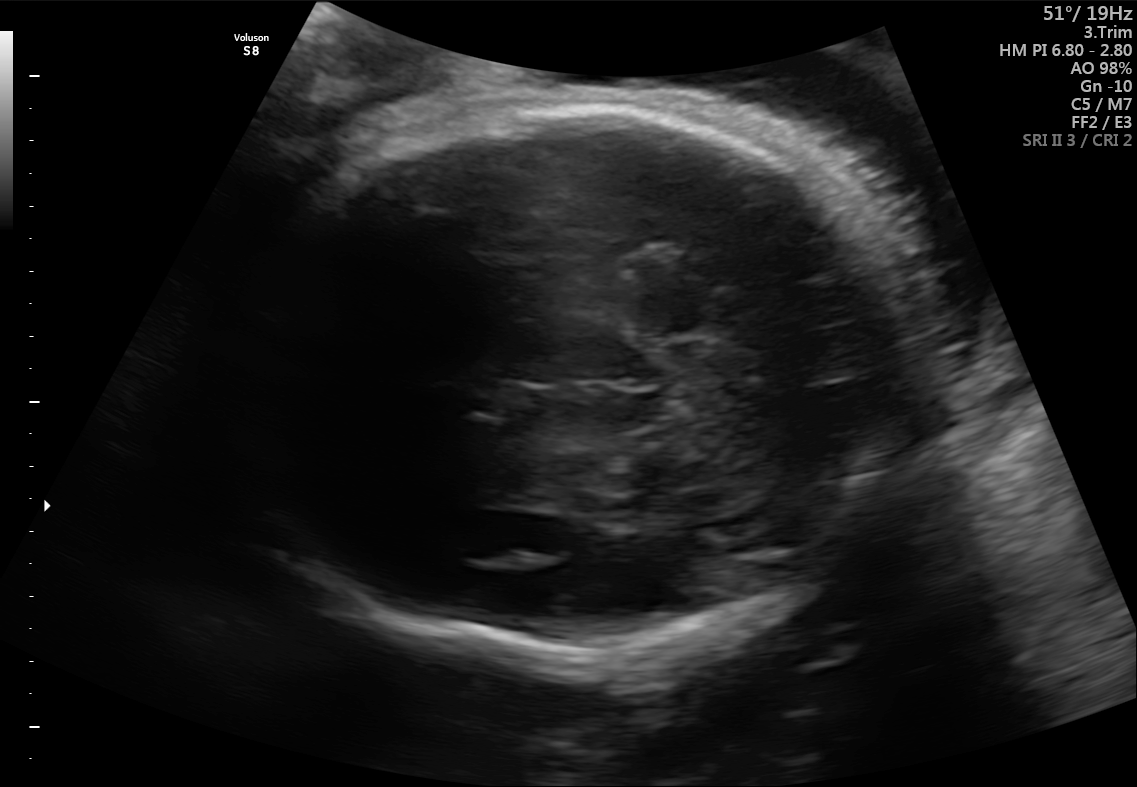
Fetal brain, trans-thalamic plane. Where is the fetal head?

Head bounding box: [210,98,934,656]